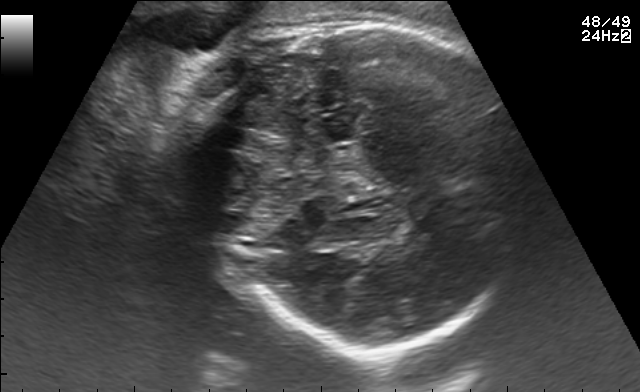
Fetal brain, trans-thalamic plane. Where is the fetal head?

Head bounding box: [187,15,531,344]